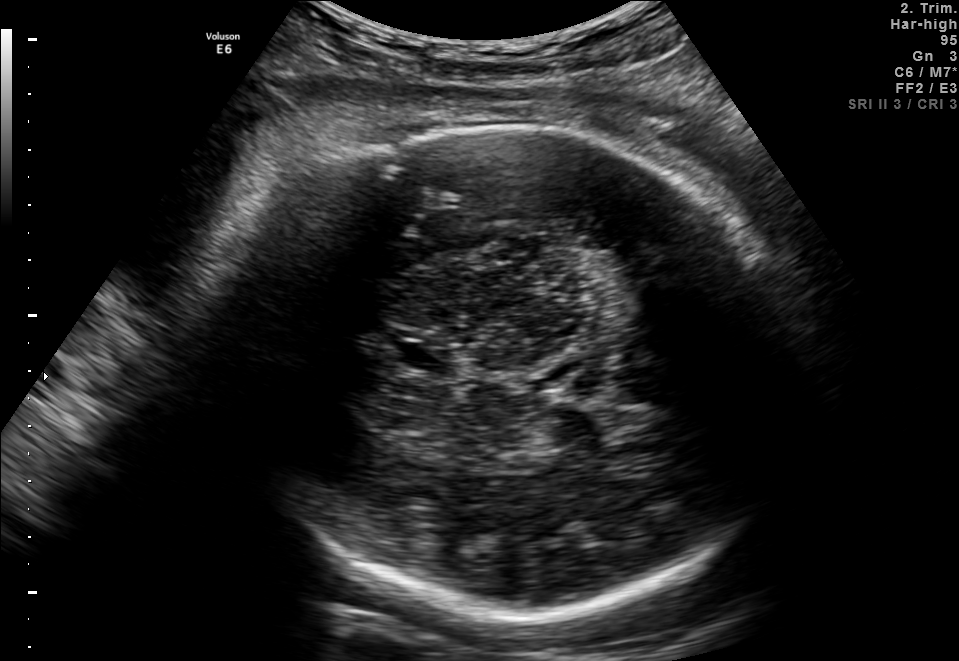
Fetal brain, trans-thalamic plane. Locate the fetal head and, if visible, the cavum septum pellucidum (CSP) and lateral ventricle (LV). Give bounding boxes as [x1,y1,x2,y2].

Head: [227,129,798,614]
CSP: [400,340,455,375]